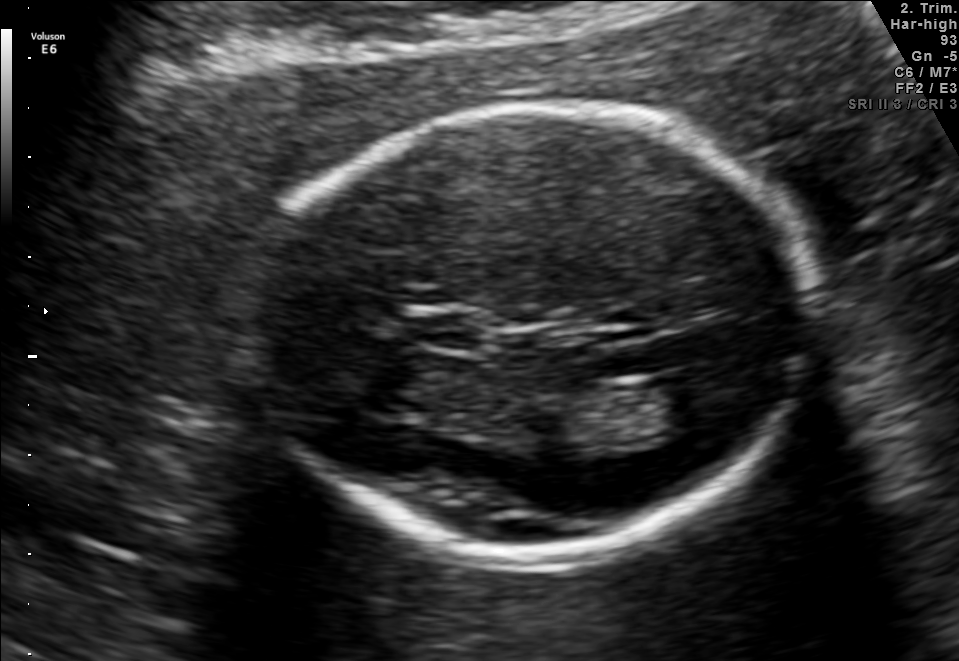
Fetal brain, trans-thalamic plane. Locate the cavum septum pellucidum.

CSP: [415,313,482,349]